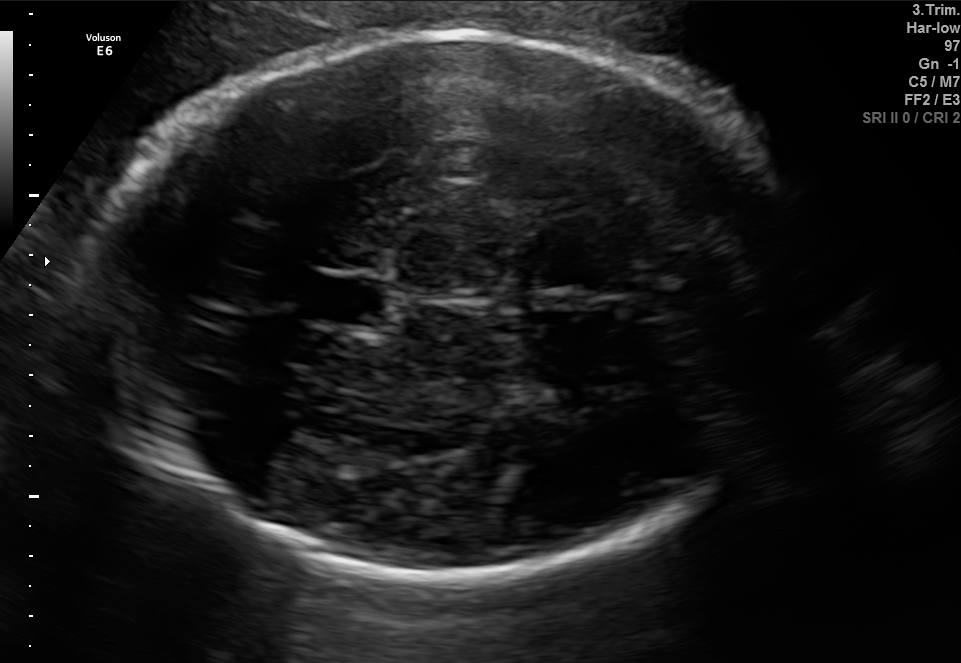
Fetal brain, trans-thalamic plane. Where is the fetal head?

Head bounding box: [91,34,810,577]